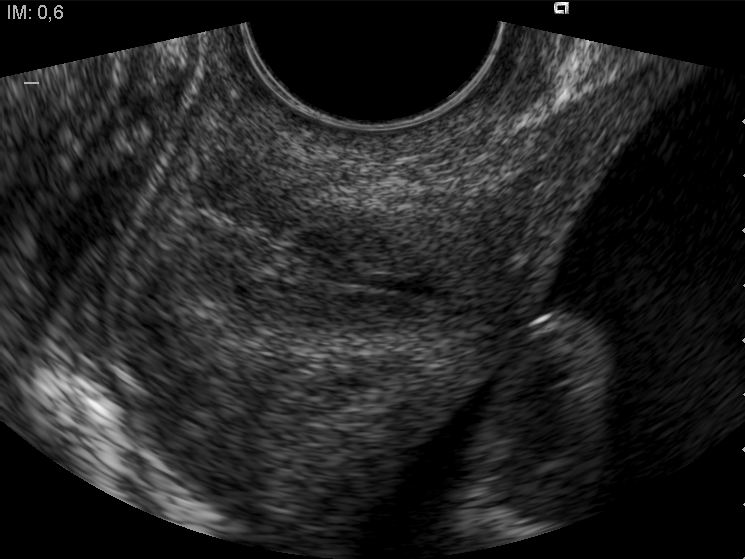
Identify the standard plane in this ultrasound image: fetal abdomen, fetal brain, fetal femur, fetal thorax, maternal cervix, or other. If it's fetal brain and one of the three standard brain planes (trans-thalamic, trans-cerebellum, trans-ventricular), name which.

Maternal cervix